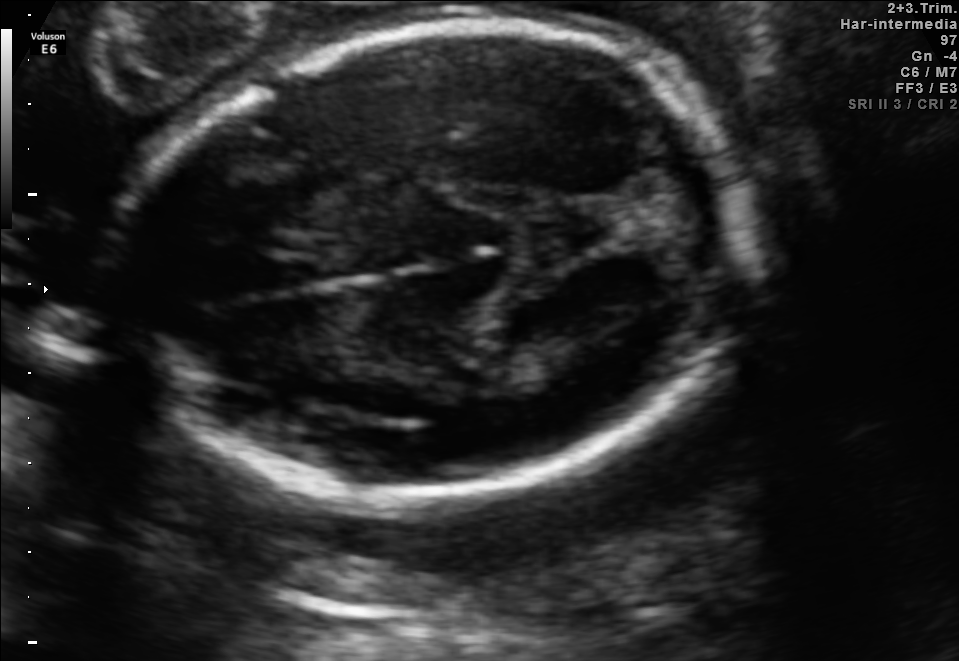
Fetal brain, trans-thalamic plane. Locate the fetal head.

Head: [122,26,747,511]